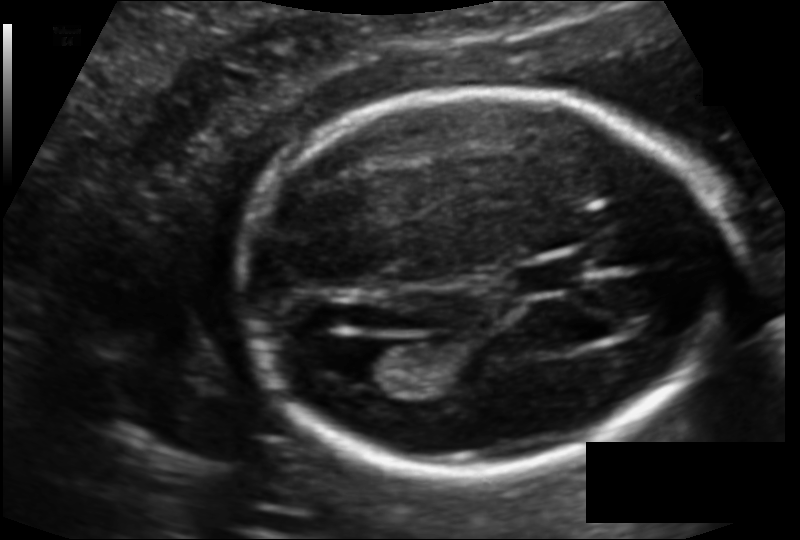
In this fetal head ultrasound, give the bounding box of the cavum septum pellucidum. Image width: 96.9 mm.

[511,249,591,301]